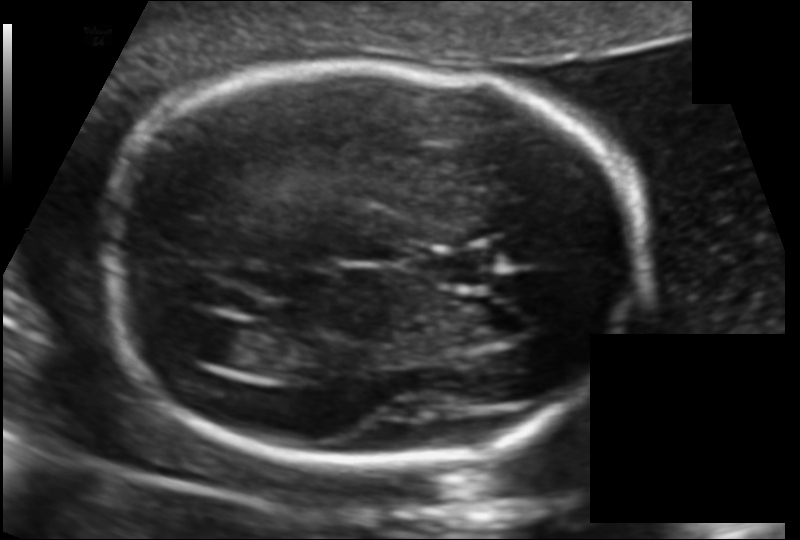
Estimate the fetal head circumference from this 2D ultrasound. Image width: 93.9 mm.

Head circumference: 180.9 mm.